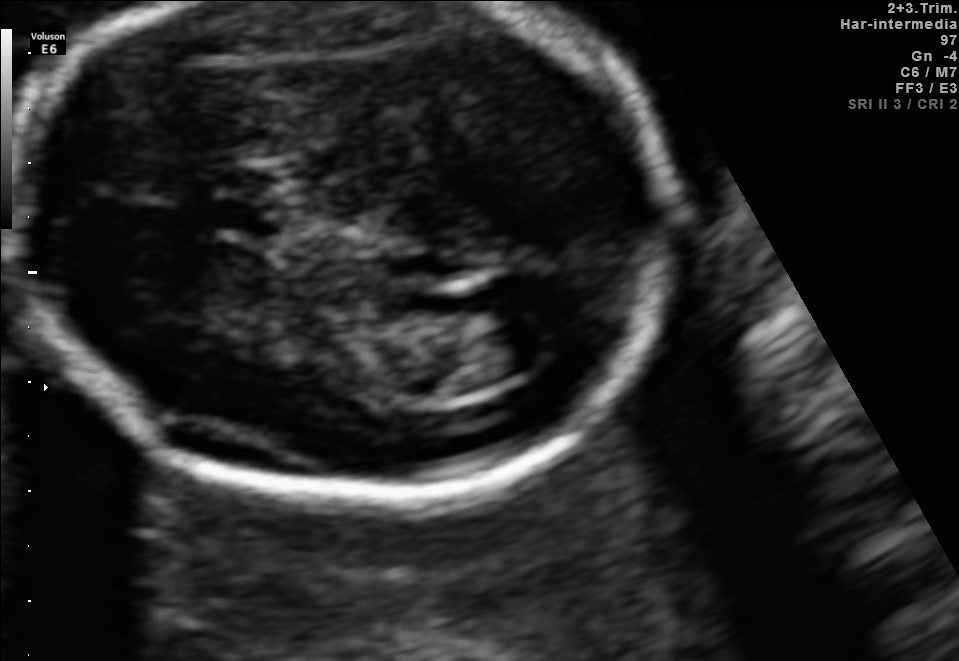
Fetal brain, trans-ventricular plane. Locate the cavum septum pellucidum.

CSP: [214,199,276,238]